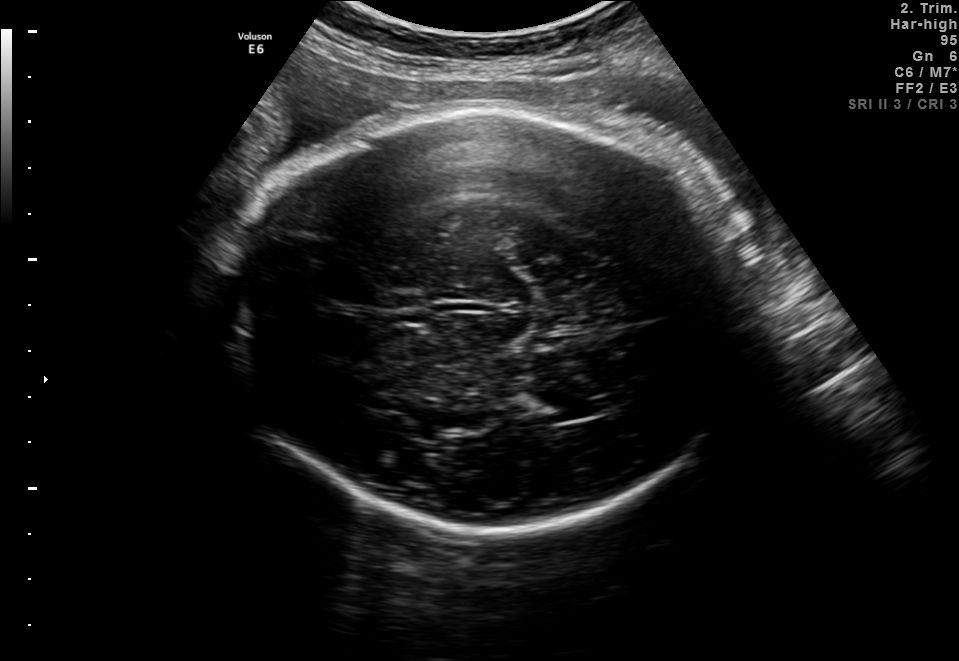
In this fetal brain, trans-thalamic plane, give the bounding box of the fetal head.

[232,106,751,527]